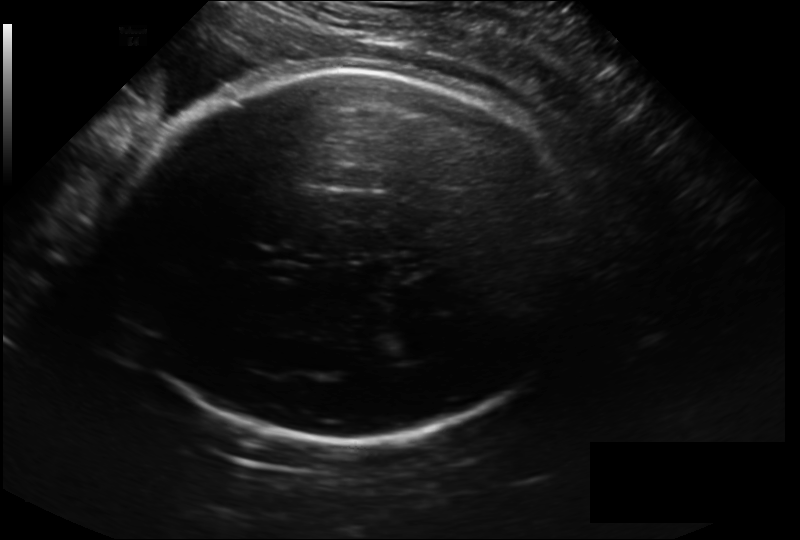
What is the fetal head circumference? Image width is 182.1 mm.

311.8 mm